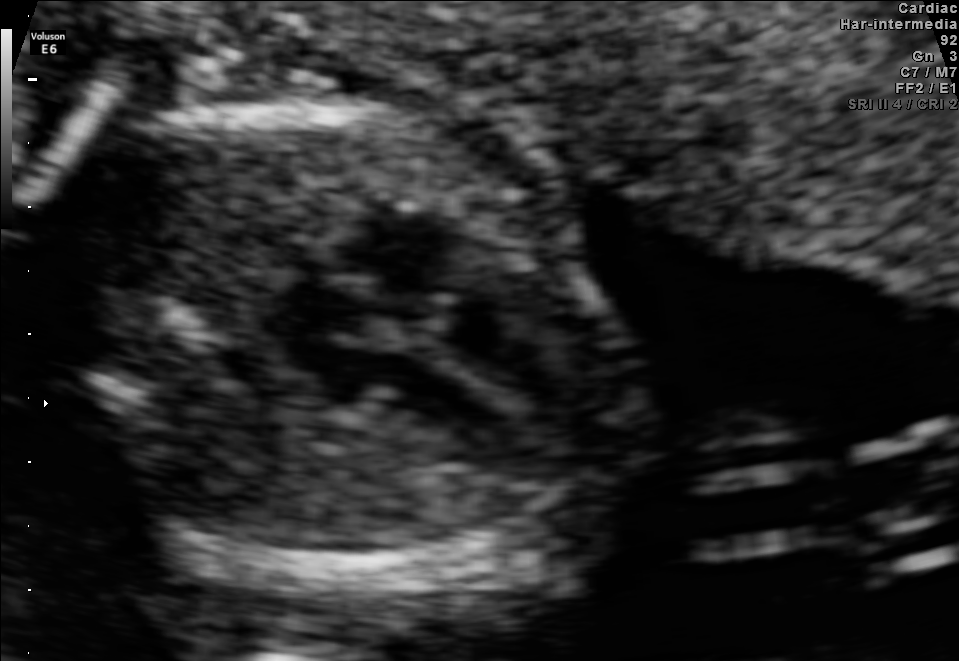
Identify the standard plane in this ultrasound image: fetal abdomen, fetal brain, fetal femur, fetal thorax, maternal cervix, or other. If it's fetal brain and one of the three standard brain planes (trans-thalamic, trans-cerebellum, trans-ventricular), name which.

Fetal thorax